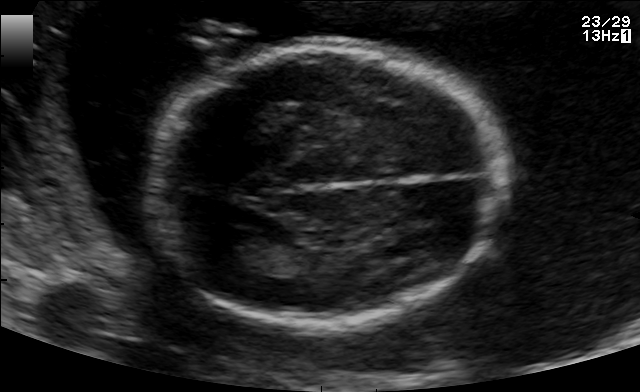
Classify this ultrasound image as one of these — fetal abdomen, fetal brain, fetal femur, fetal thorax, maternal cervix, or other. If it's fetal brain and one of the three standard brain planes (trans-thalamic, trans-cerebellum, trans-ventricular), name which.

Fetal brain (trans-thalamic plane)